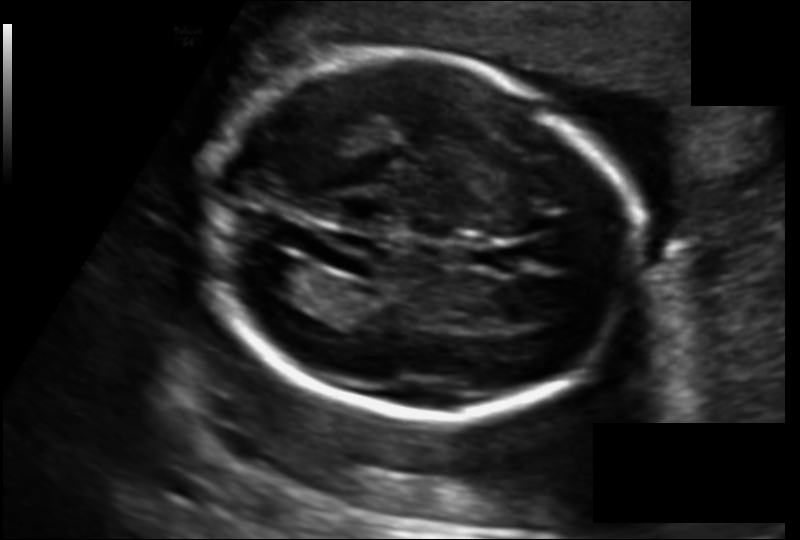
In this fetal head ultrasound, give bounding boxes for the head outline, cavum septum pellucidum (CSP), and lateral ventricle (LV), where visible. Image width: 107.9 mm.

Head: [203,51,632,418]
CSP: [465,242,520,272]
Lateral ventricle: [247,244,319,305]